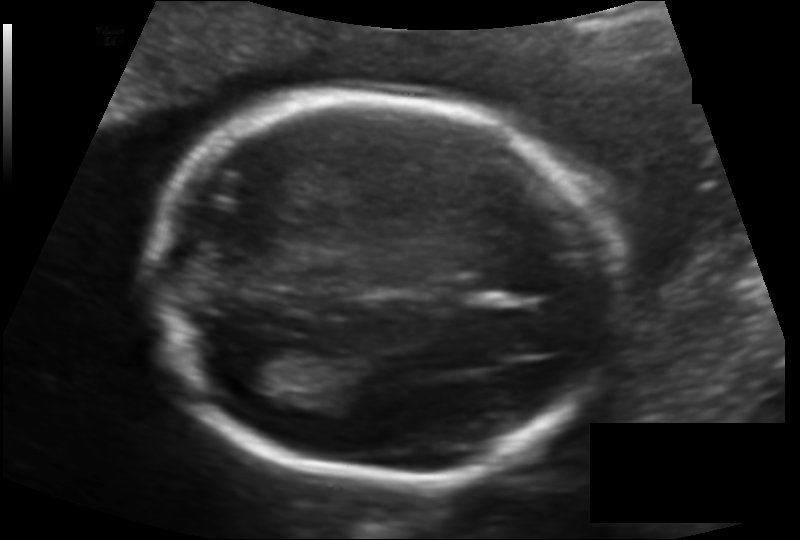
From this fetal ultrasound, estimate the head circumference (image width 102.7 mm).

Head circumference: 174.3 mm.